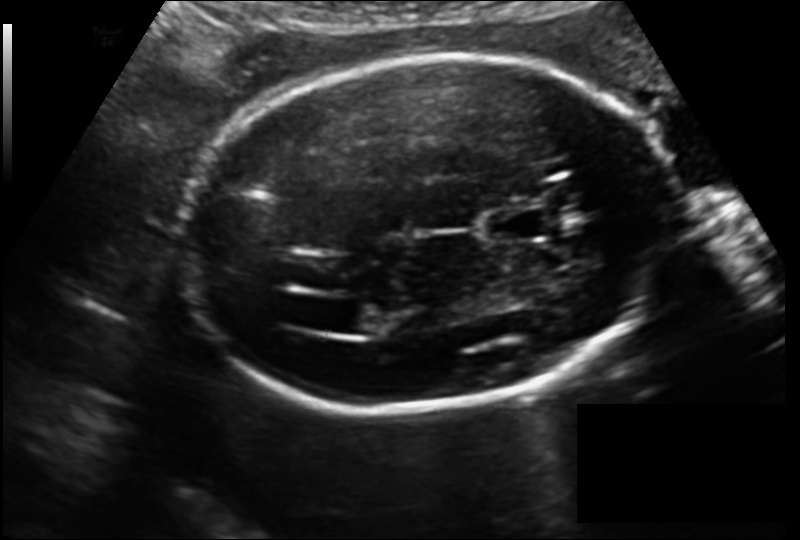
Fetal head ultrasound. Image width: 120.3 mm. Give [x1,y1,x2,y2] bounding boxes for each visible structure among: fetal head, CSP, LV.

Head: [177,53,675,410]
CSP: [484,206,547,243]
Lateral ventricle: [329,299,391,335]